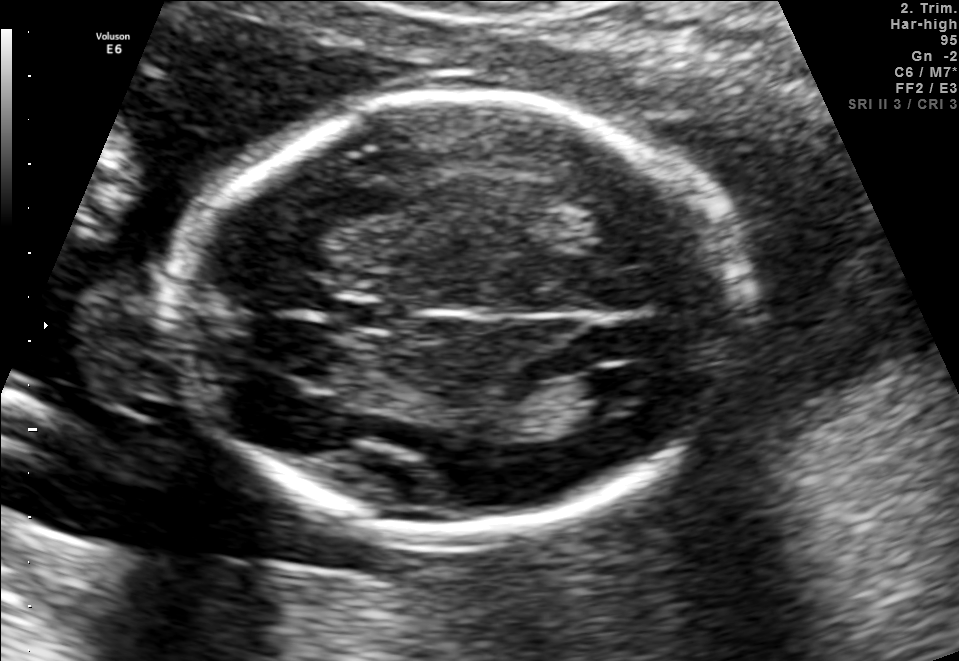
Fetal brain, trans-ventricular plane. Locate the lateral ventricle.

Lateral ventricle: [577,360,664,417]